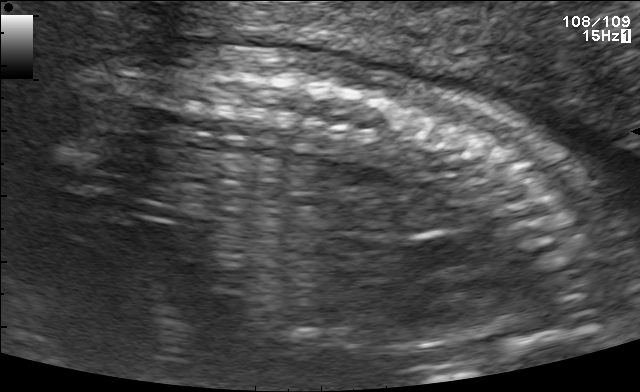
This is a 2D ultrasound frame. Does it show fetal abdomen, fetal brain, fetal femur, fetal thorax, maternal cervix, or other? If it's fetal brain and one of the three standard brain planes (trans-thalamic, trans-cerebellum, trans-ventricular), name which.

Other